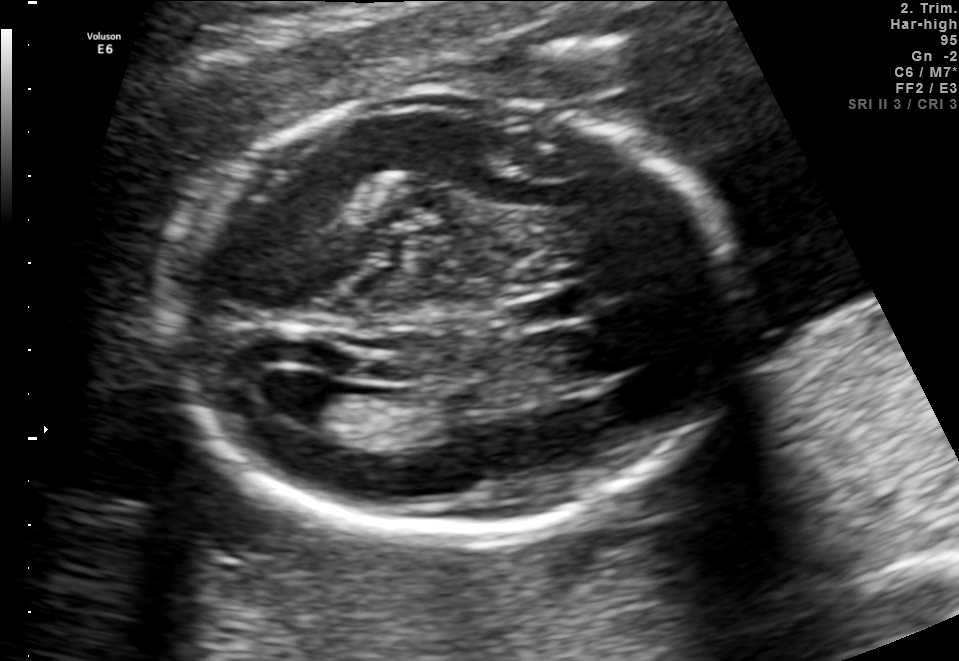
In this fetal brain, trans-ventricular plane, give the bounding box of the cavum septum pellucidum.

[500,283,603,340]